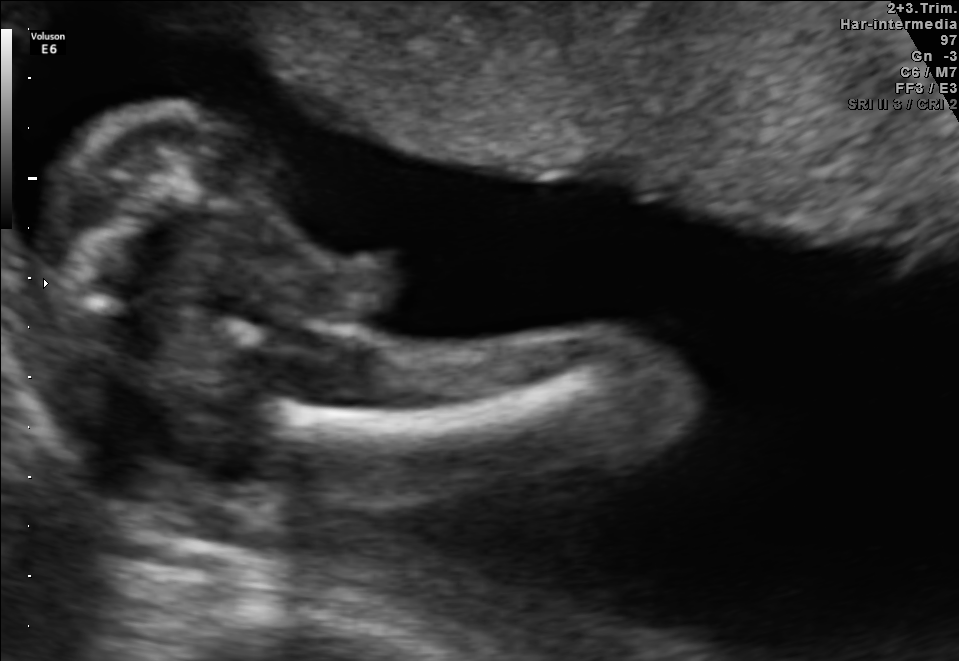
Classify this ultrasound image as one of these — fetal abdomen, fetal brain, fetal femur, fetal thorax, maternal cervix, or other. If it's fetal brain and one of the three standard brain planes (trans-thalamic, trans-cerebellum, trans-ventricular), name which.

Fetal femur